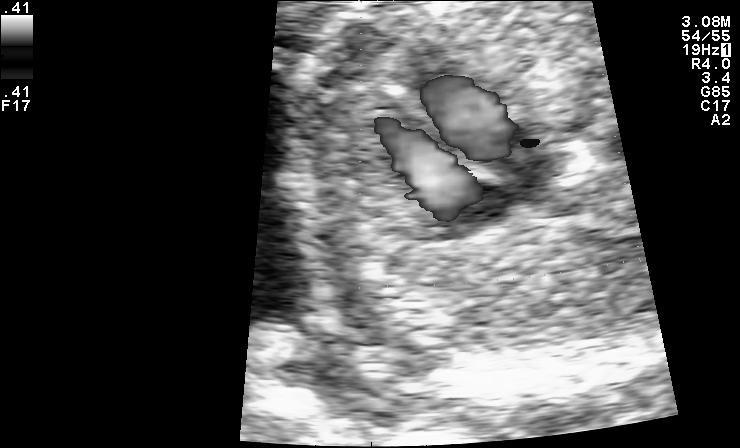
This is a 2D ultrasound frame. Does it show fetal abdomen, fetal brain, fetal femur, fetal thorax, maternal cervix, or other? If it's fetal brain and one of the three standard brain planes (trans-thalamic, trans-cerebellum, trans-ventricular), name which.

Other